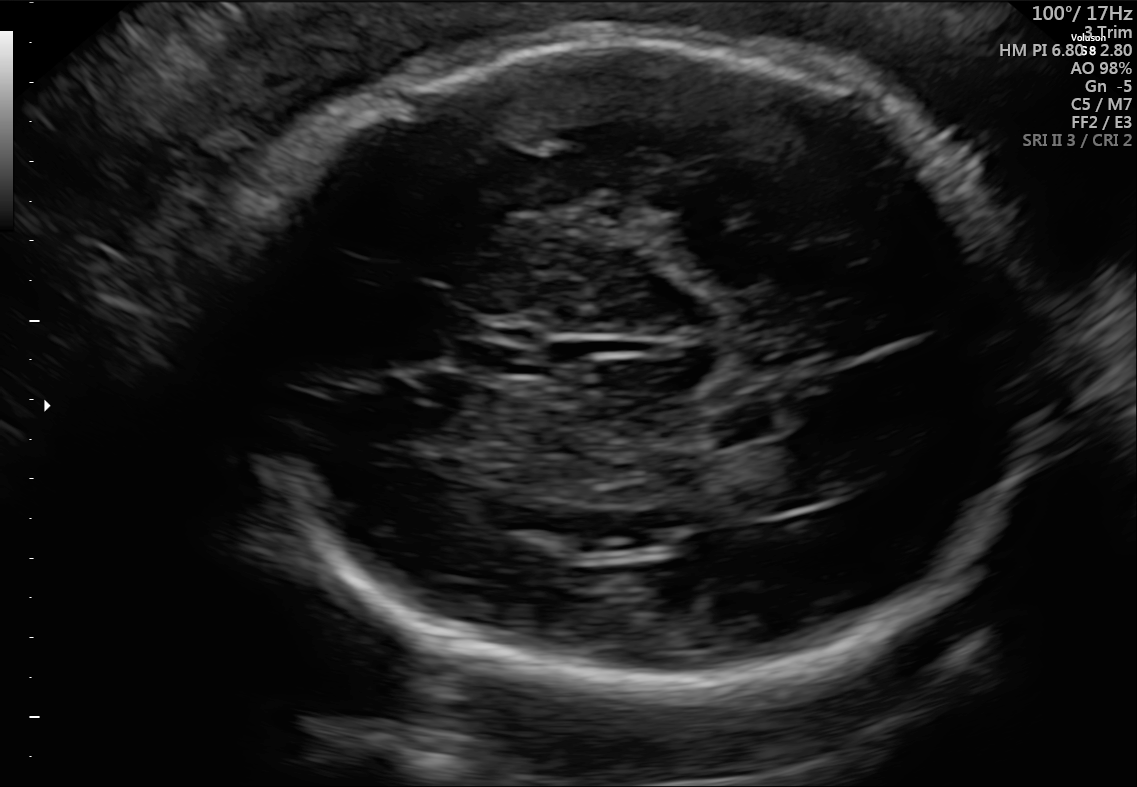
In this fetal brain, trans-thalamic plane, give the bounding box of the fetal head.

[210,29,1048,699]